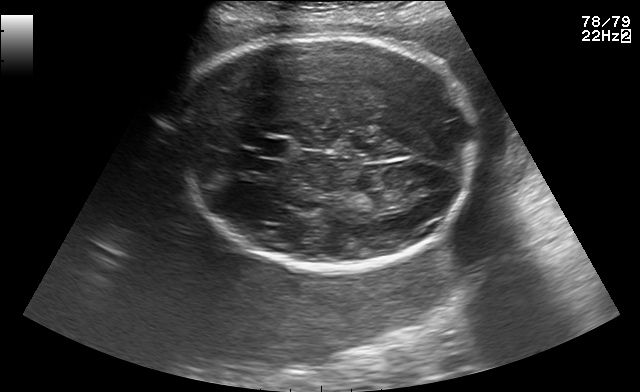
In this fetal brain, trans-thalamic plane, give the bounding box of the cavum septum pellucidum.

[253,136,291,160]